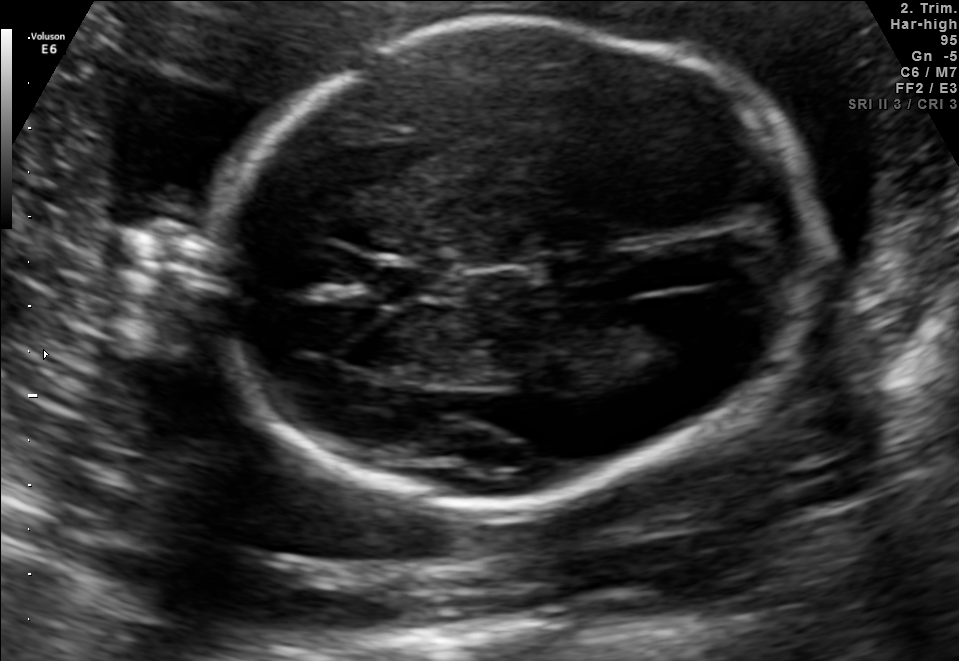
Fetal brain, trans-ventricular plane. Locate the fetal head.

Head: [197,8,826,521]